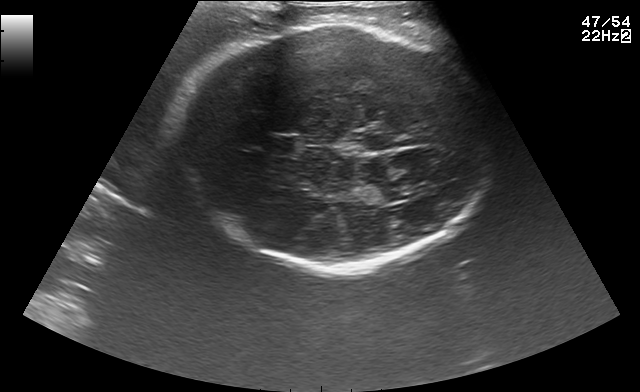
Fetal brain, trans-thalamic plane. Locate the lateral ventricle.

Lateral ventricle: [356,175,412,209]